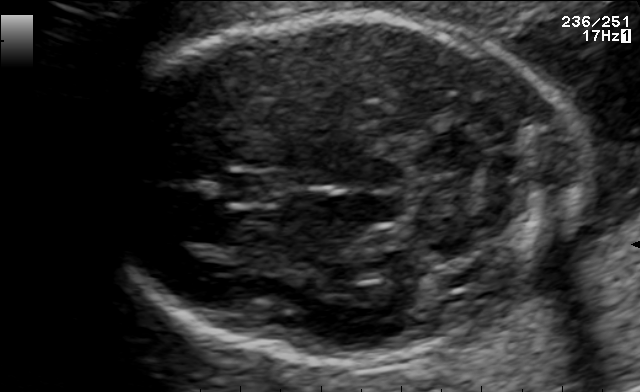
Which standard ultrasound plane is shown: fetal abdomen, fetal brain, fetal femur, fetal thorax, maternal cervix, or other? If it's fetal brain and one of the three standard brain planes (trans-thalamic, trans-cerebellum, trans-ventricular), name which.

Fetal brain (trans-cerebellum plane)